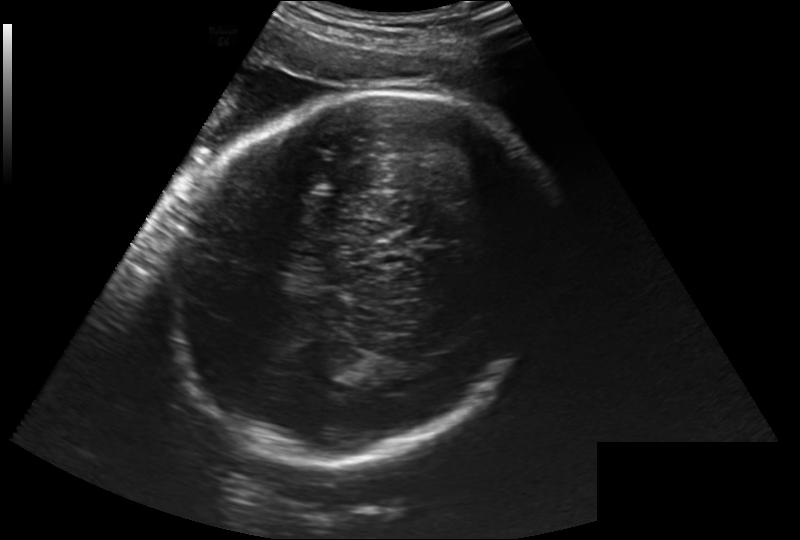
What is the fetal head circumference? Image width is 208.2 mm.

321.3 mm